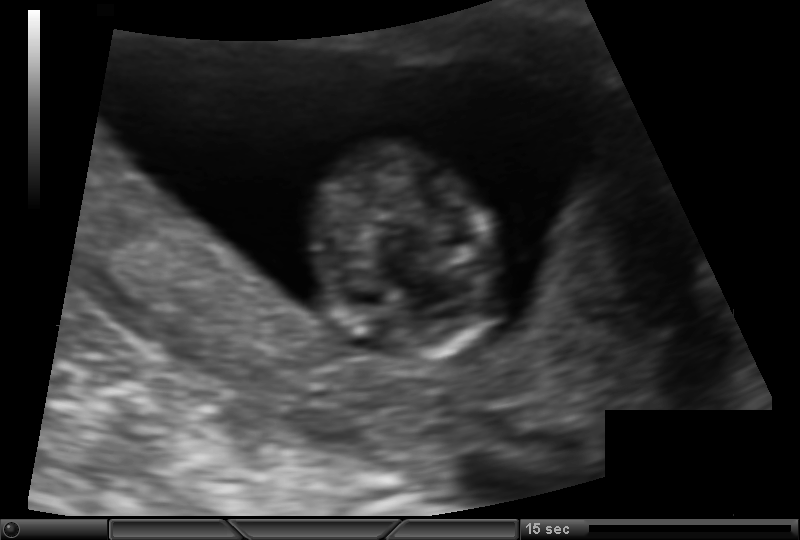
What is the fetal head circumference? Image width is 84.2 mm.

73.2 mm